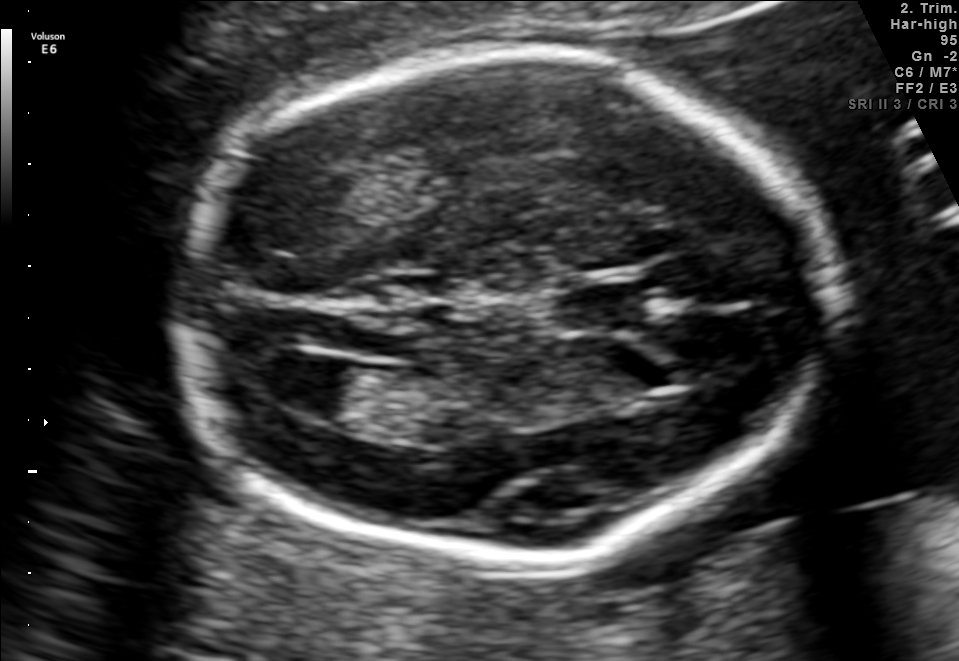
Fetal brain, trans-ventricular plane. Where is the cavum septum pellucidum?

CSP bounding box: [543,279,674,333]